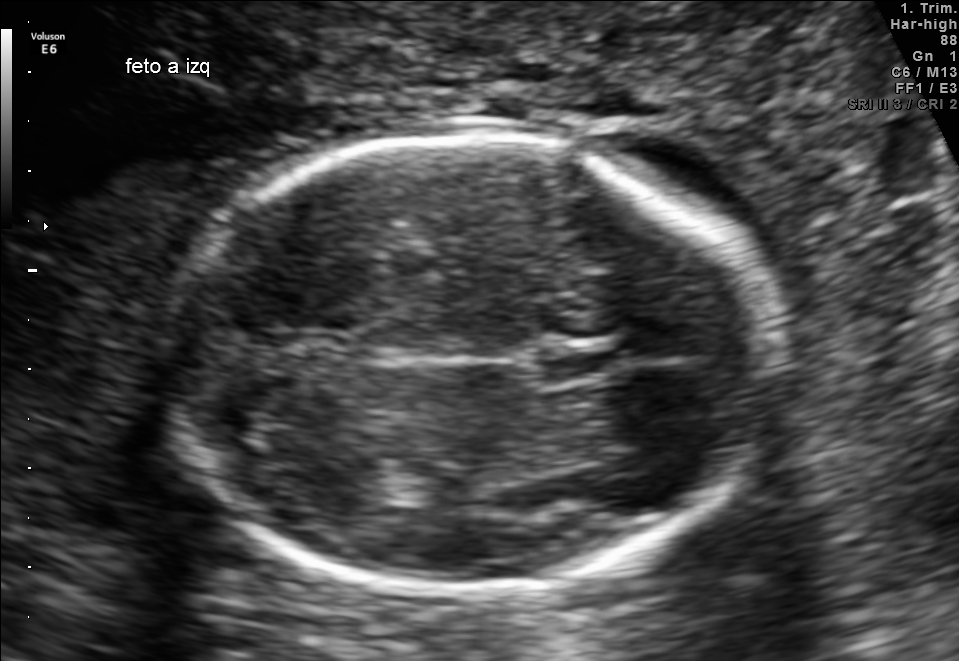
Fetal brain, trans-thalamic plane. Locate the cavum septum pellucidum.

CSP: [539,342,619,380]